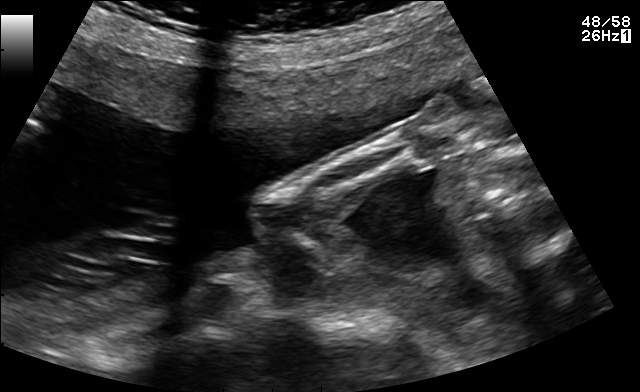
This is a 2D ultrasound frame. Does it show fetal abdomen, fetal brain, fetal femur, fetal thorax, maternal cervix, or other? If it's fetal brain and one of the three standard brain planes (trans-thalamic, trans-cerebellum, trans-ventricular), name which.

Other